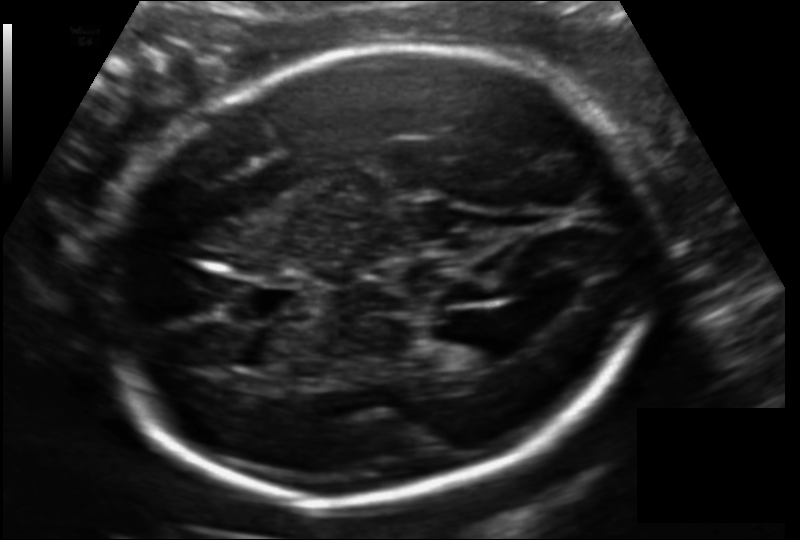
Fetal head ultrasound. Image width: 111.6 mm. Where is the fetal head?

Head bounding box: [115,46,650,506]